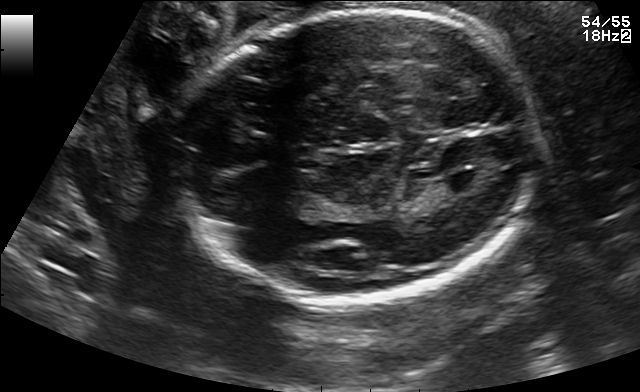
In this fetal brain, trans-ventricular plane, give bounding boxes for the head outline, cavum septum pellucidum (CSP), and lateral ventricle (LV), where visible.

Head: [168,5,549,307]